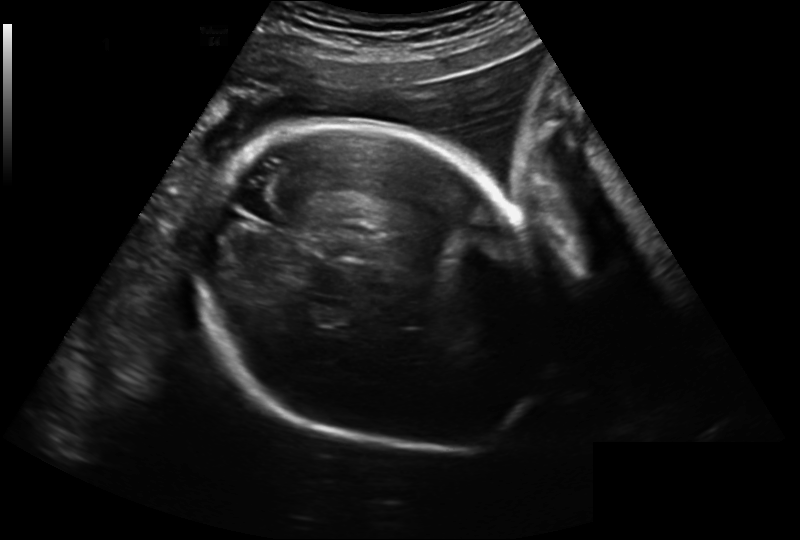
From this fetal ultrasound, estimate the head circumference (image width 192.8 mm).

Head circumference: 260.9 mm.